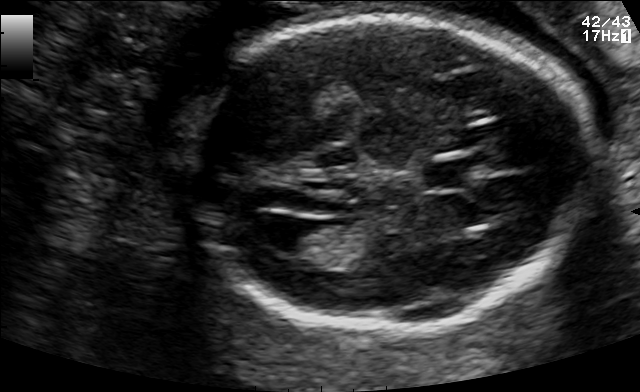
Fetal brain, trans-ventricular plane. Give [x1,y1,x2,y2] bounding boxes for each visible structure among: fetal head, CSP, LV.

Head: [173,14,605,337]
CSP: [423,151,504,192]
Lateral ventricle: [252,212,320,256]